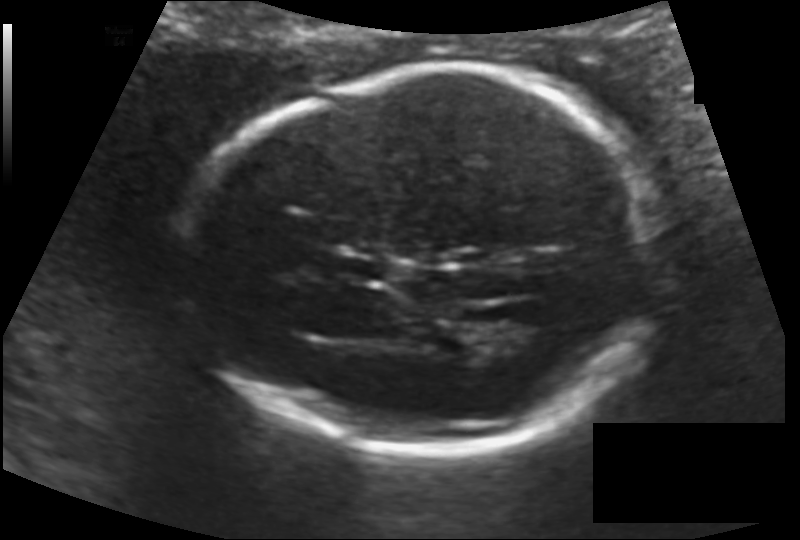
In this fetal head ultrasound, give the bounding box of the lateral ventricle. Image width: 102.3 mm.

[483,308,552,359]